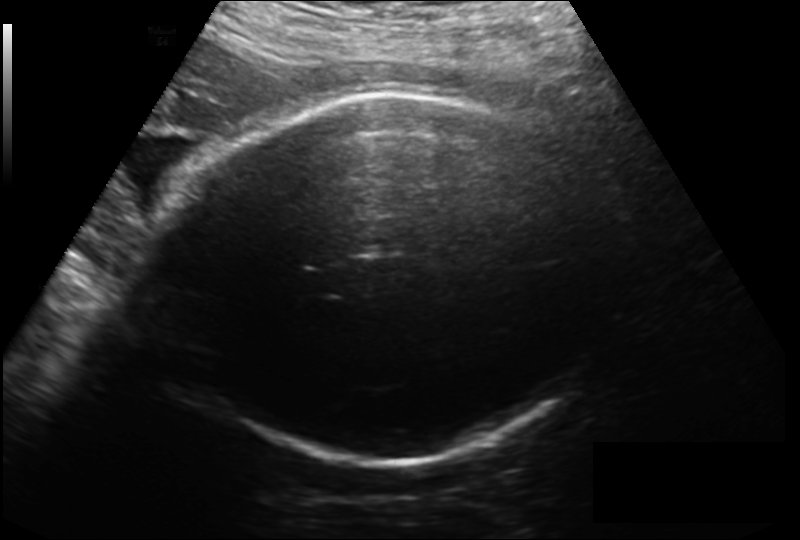
Measure the fetal head circumference shown in this ultrasound image. Image width: 171.5 mm.

Head circumference: 286.4 mm.